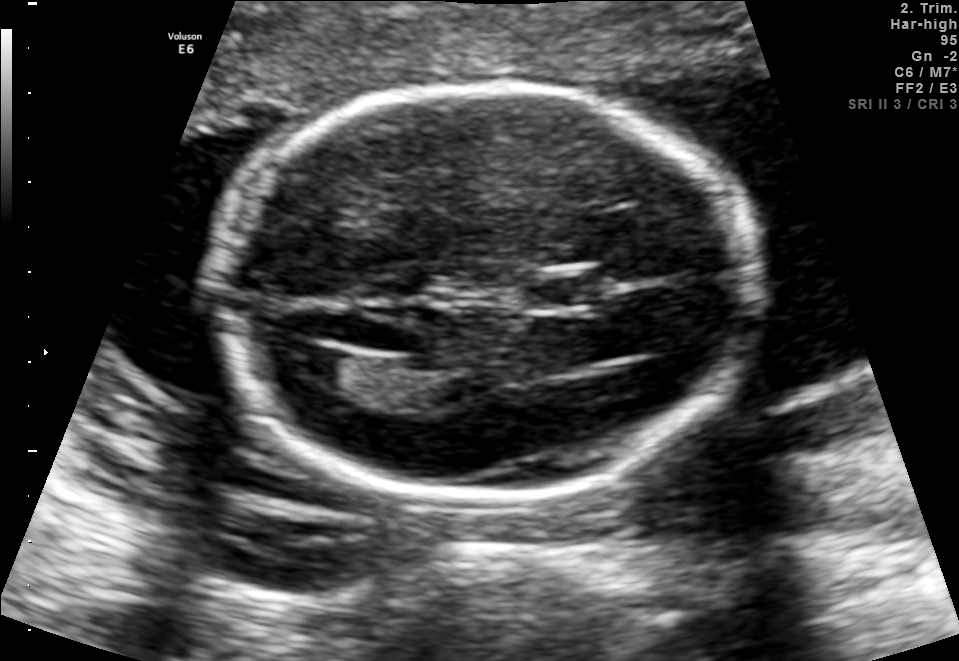
Fetal brain, trans-ventricular plane. Where is the fetal head?

Head bounding box: [210,79,769,514]